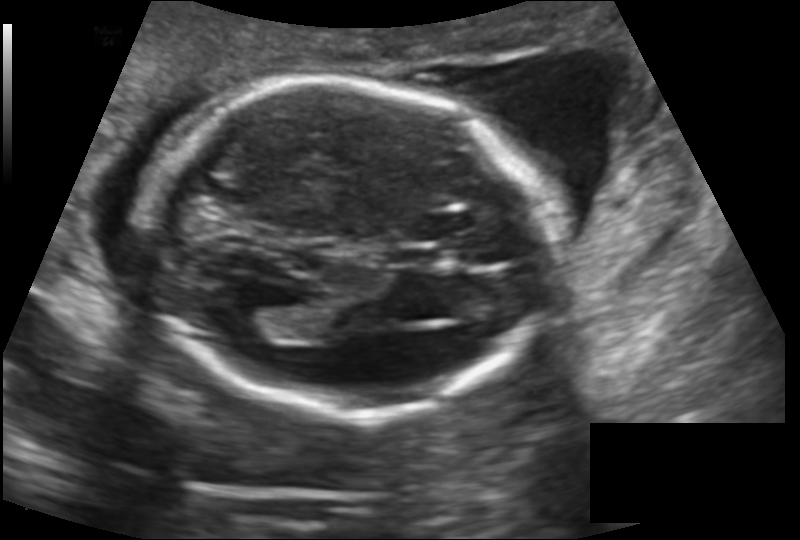
Estimate the fetal head circumference from this 2D ultrasound.

Head circumference: 175.0 mm (image width 116.4 mm).